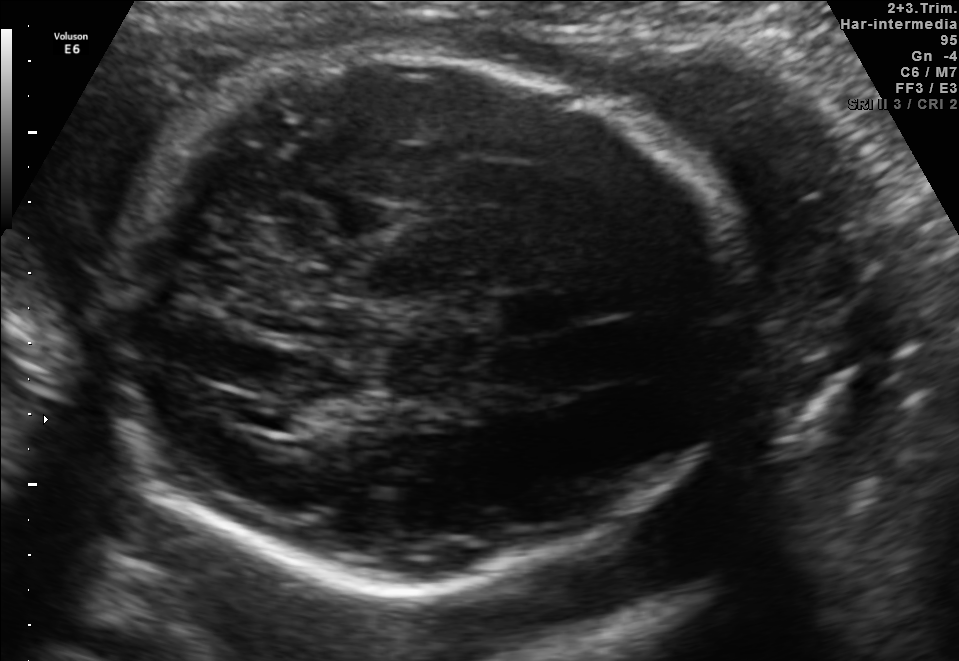
Fetal brain, trans-thalamic plane. Where is the cavum septum pellucidum?

CSP bounding box: [501,294,570,334]